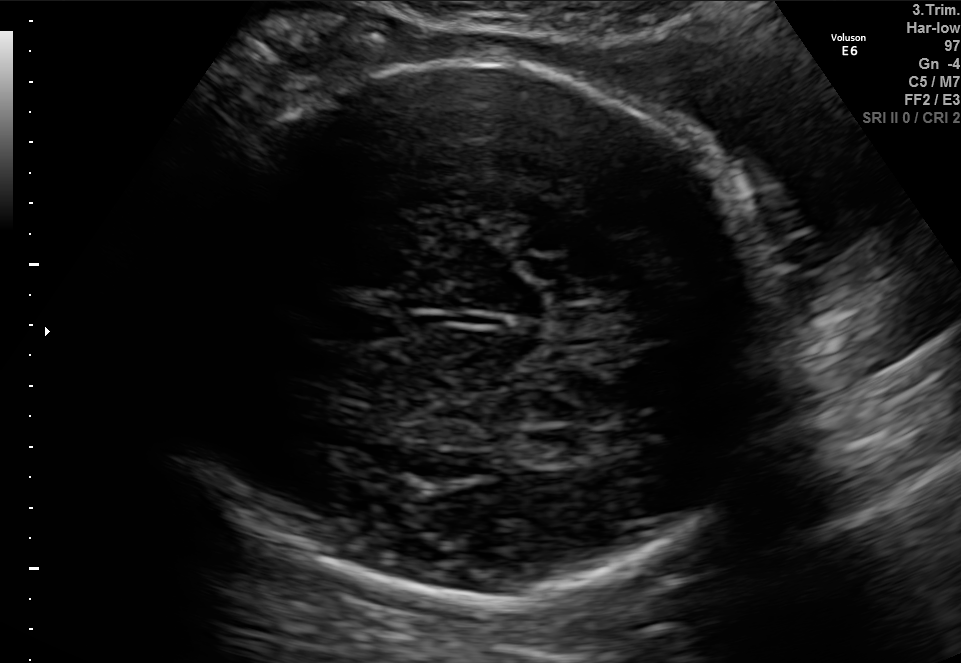
Fetal brain, trans-thalamic plane. Where is the fetal head?

Head bounding box: [157,60,774,607]